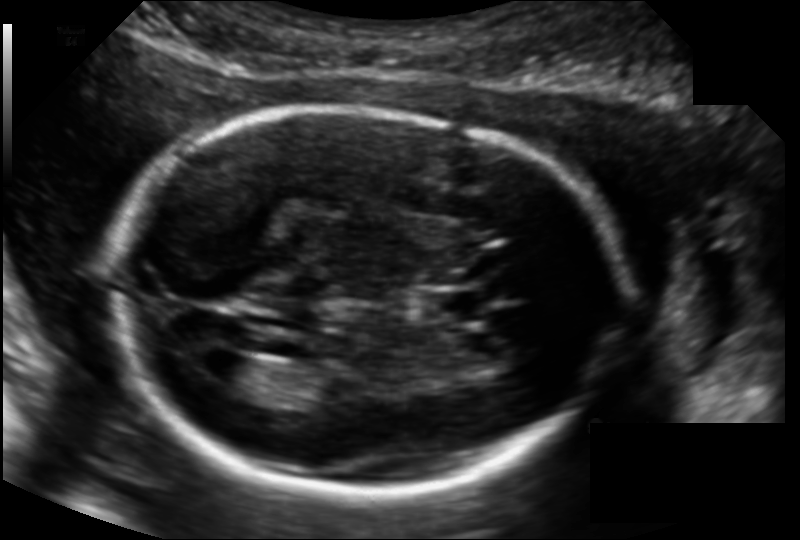
Fetal head ultrasound. Image width: 107.7 mm. Where is the lateral ventricle?

Lateral ventricle bounding box: [194,343,267,397]